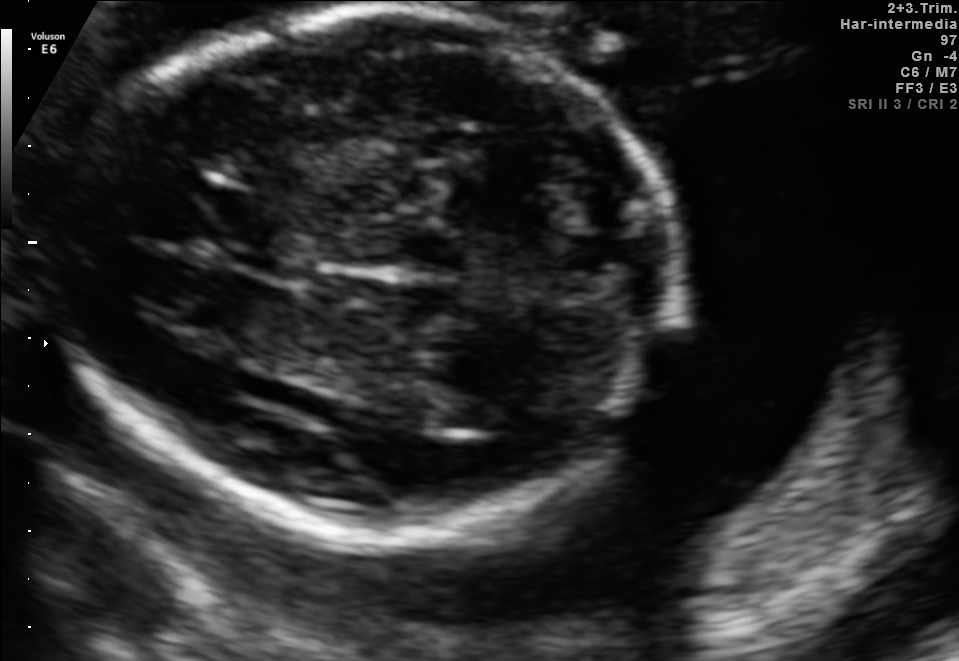
In this fetal brain, trans-thalamic plane, give bounding boxes for the head outline, cavum septum pellucidum (CSP), and lateral ventricle (LV), where visible.

Head: [41,11,704,520]
CSP: [187,183,316,279]
Lateral ventricle: [434,396,515,435]